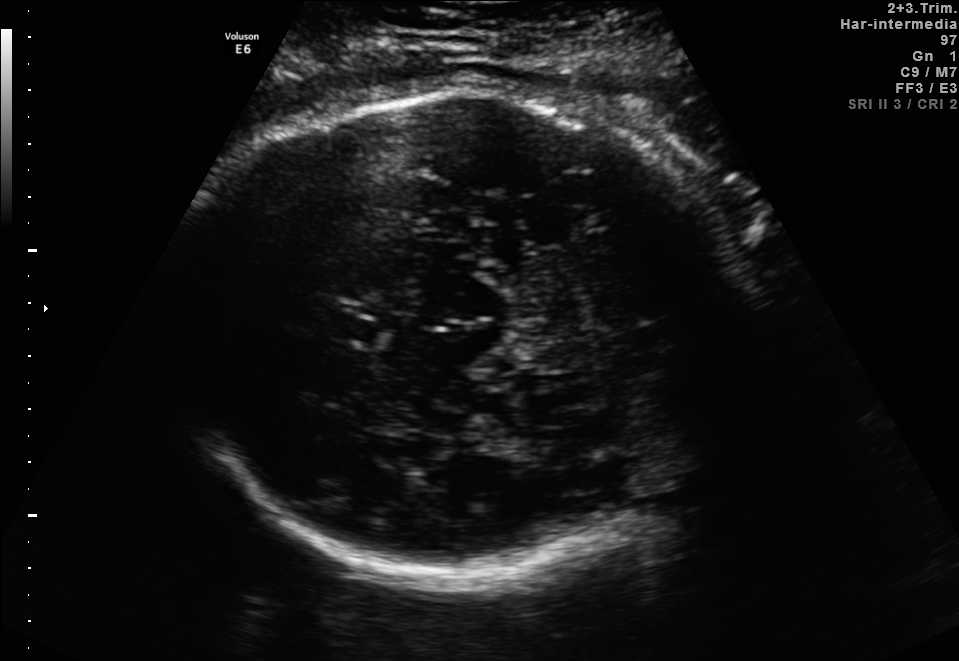
Fetal brain, trans-thalamic plane. Where is the fetal head?

Head bounding box: [164,87,753,574]